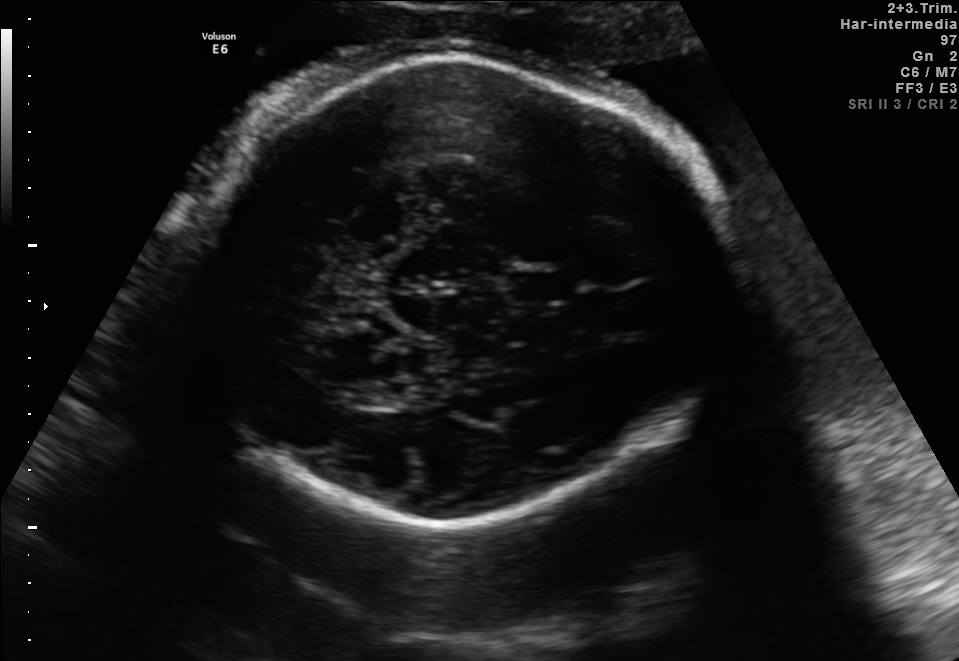
Fetal brain, trans-thalamic plane. Locate the fetal head.

Head: [183,54,724,523]